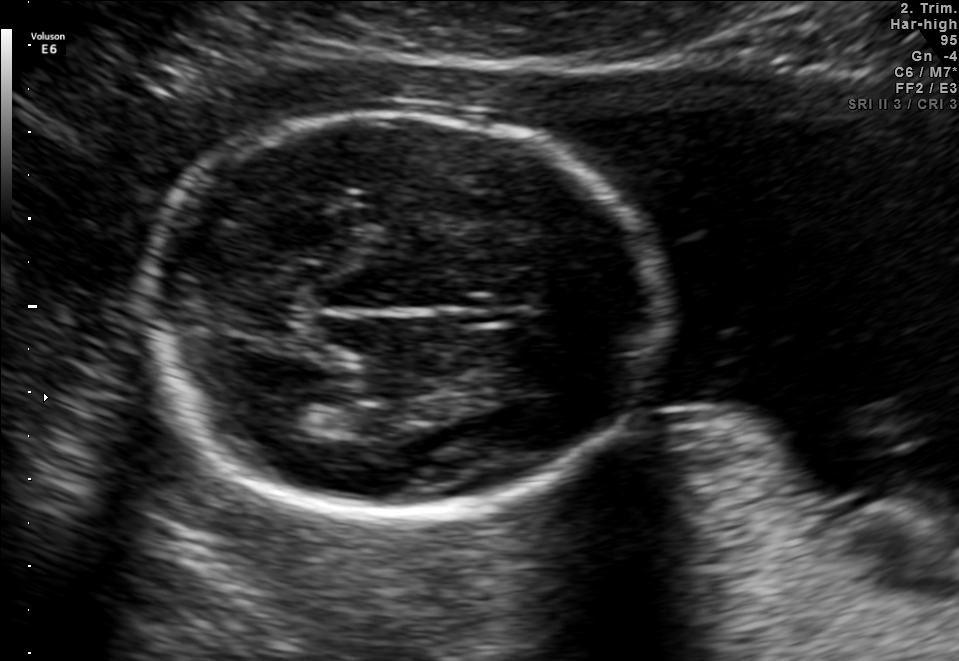
In this fetal brain, trans-thalamic plane, give bounding boxes for the head outline, cavum septum pellucidum (CSP), and lateral ventricle (LV), where visible.

Head: [138,111,667,510]